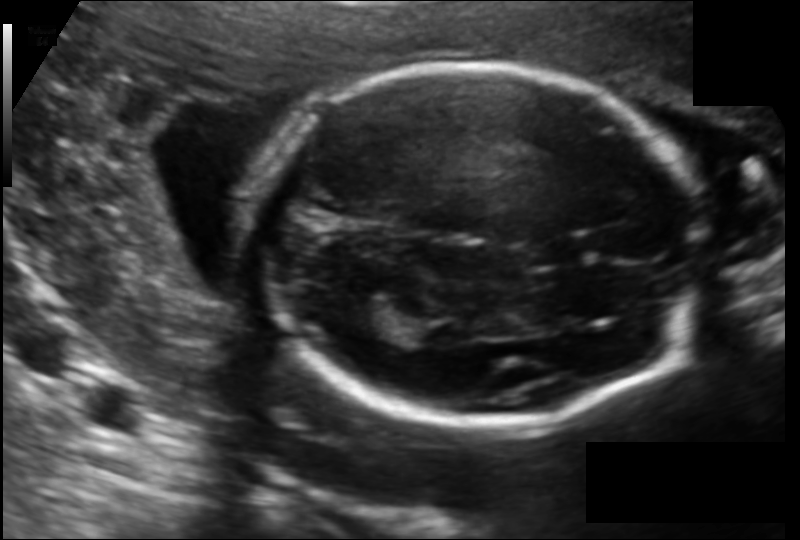
From this fetal ultrasound, estimate the head circumference (image width 103.2 mm).

Head circumference: 170.3 mm.